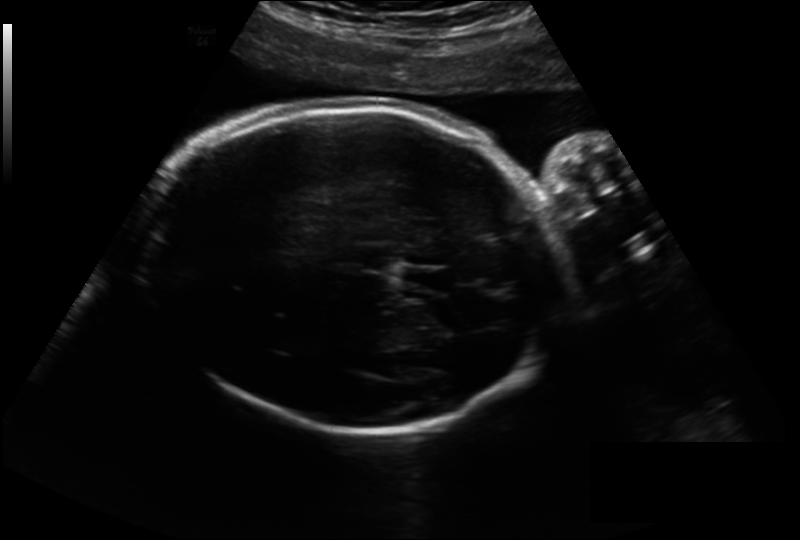
Fetal head ultrasound. Image width: 194.6 mm. Locate the fetal head.

Head: [139,102,566,430]